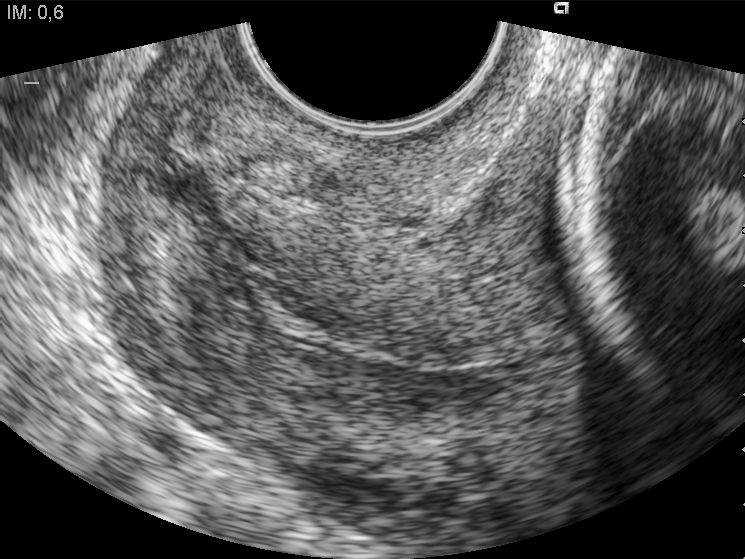
This is a 2D ultrasound frame. Does it show fetal abdomen, fetal brain, fetal femur, fetal thorax, maternal cervix, or other? If it's fetal brain and one of the three standard brain planes (trans-thalamic, trans-cerebellum, trans-ventricular), name which.

Maternal cervix